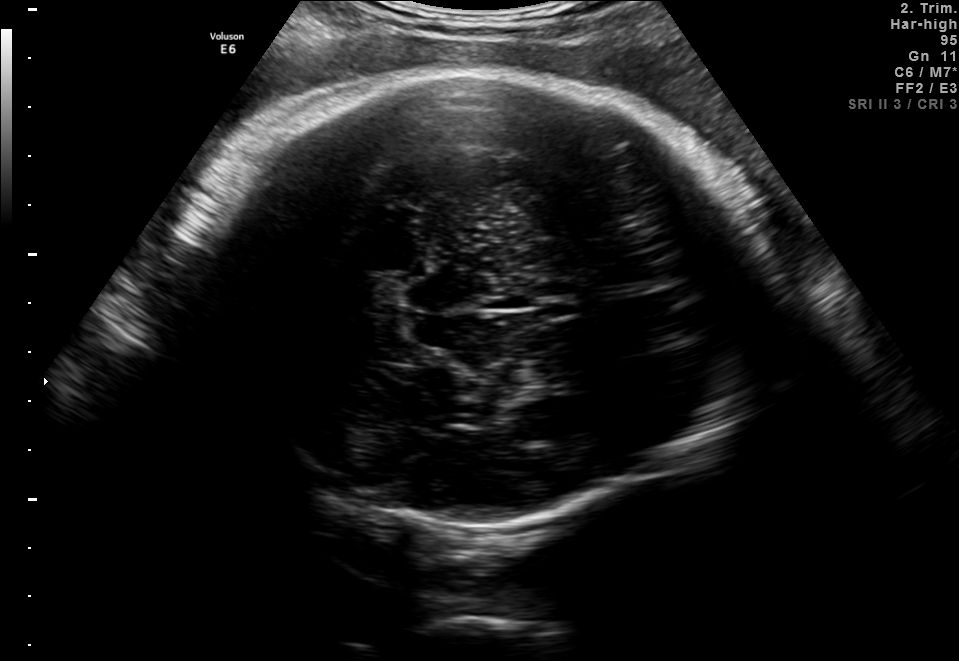
Fetal brain, trans-thalamic plane. Locate the fetal head and, if visible, the cavum septum pellucidum (CSP) and lateral ventricle (LV). Give bounding boxes as [x1,y1,x2,y2].

Head: [171,70,748,541]